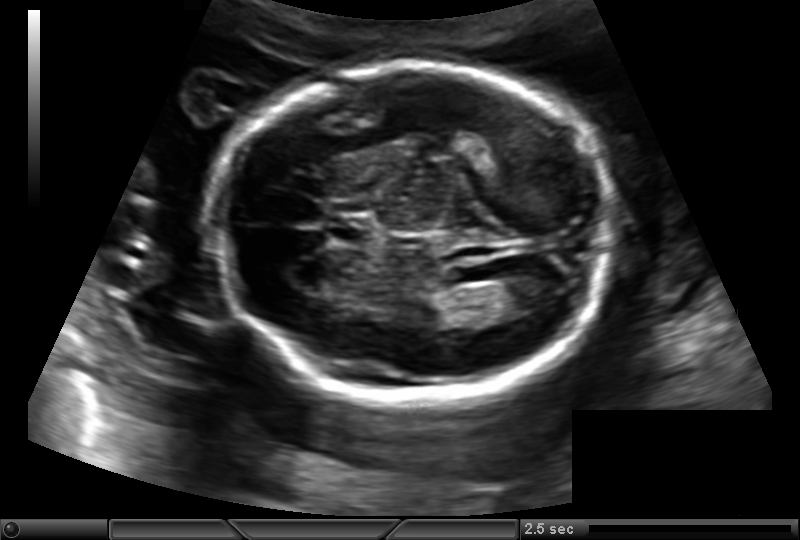
In this fetal head ultrasound, give the bounding box of the lateral ventricle. Image width: 116.2 mm.

[488,271,561,320]